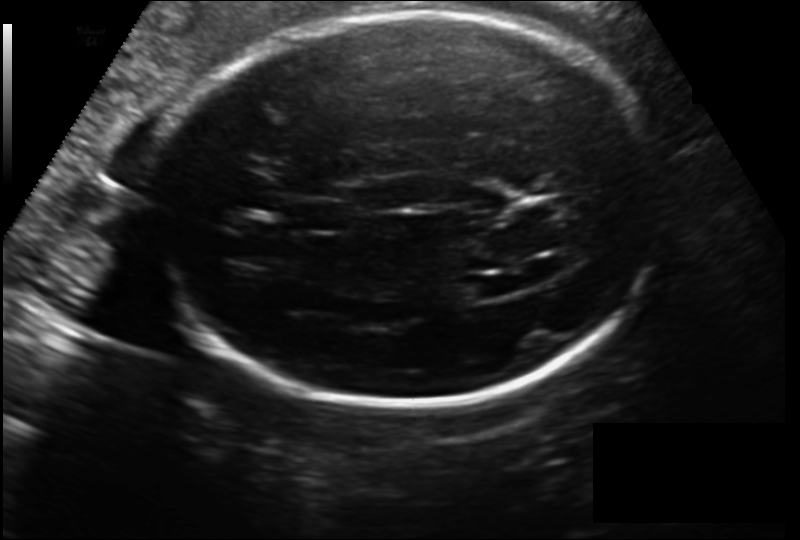
Fetal head ultrasound. Image width: 149.1 mm. Locate the lateral ventricle.

Lateral ventricle: [447,274,501,305]